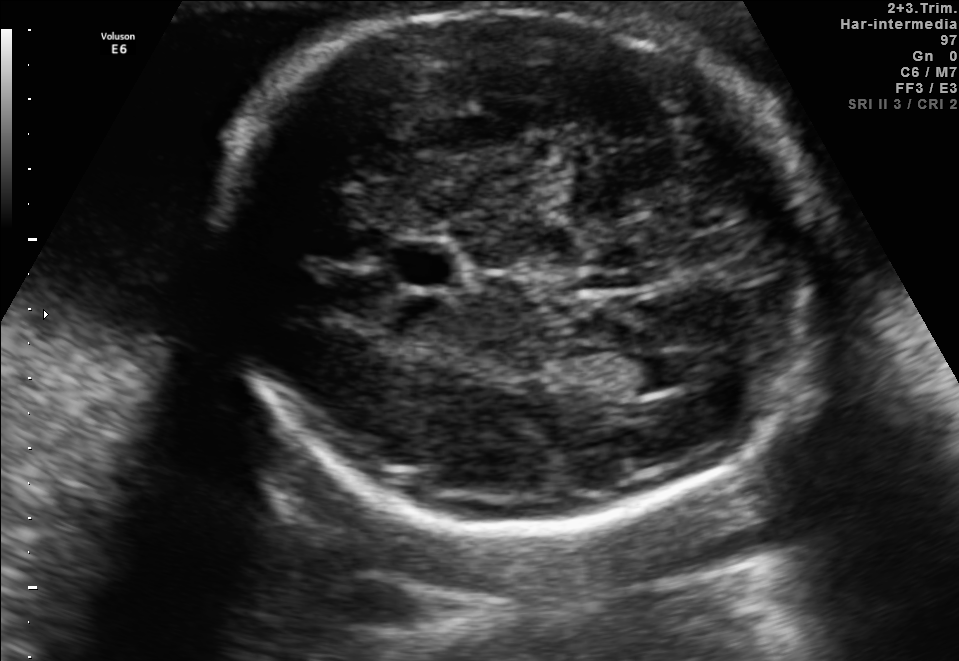
Fetal brain, trans-ventricular plane. Where is the cavum septum pellucidum?

CSP bounding box: [381,242,467,288]